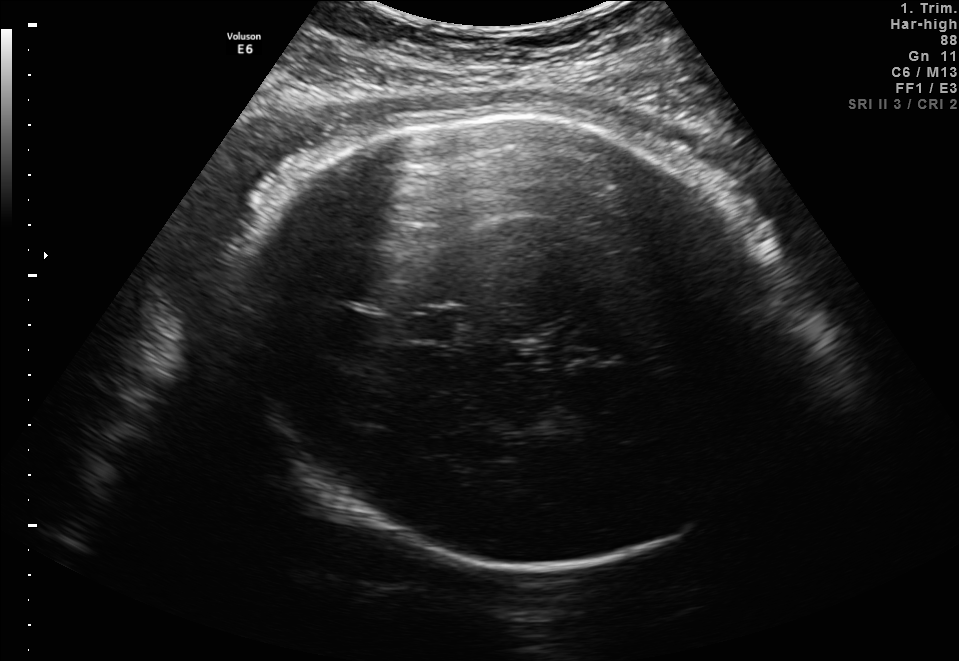
In this fetal brain, trans-thalamic plane, give the bounding box of the cavum septum pellucidum.

[402,308,460,339]